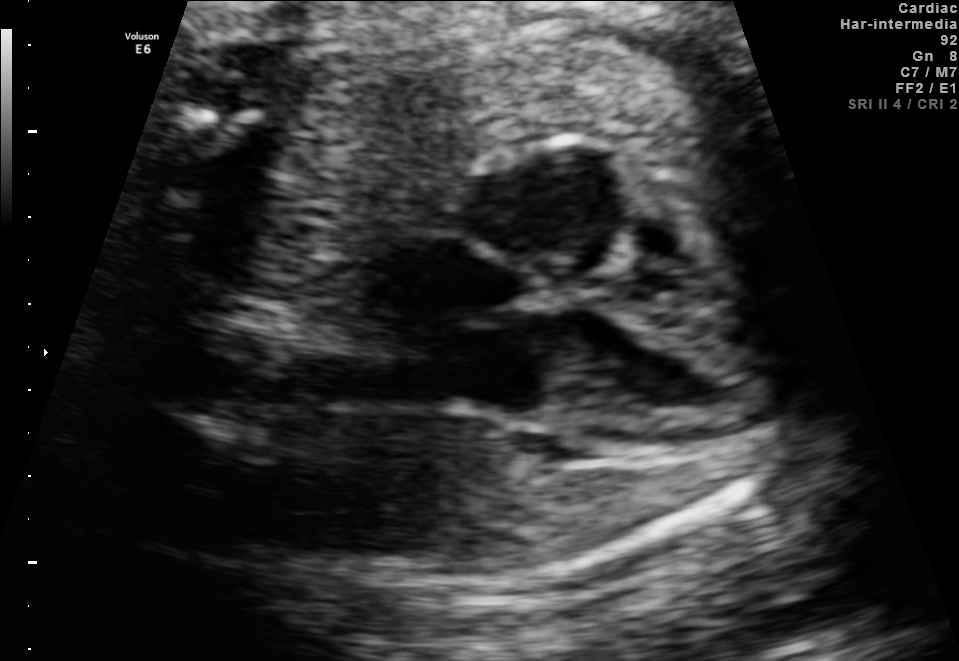
This is a 2D ultrasound frame. Does it show fetal abdomen, fetal brain, fetal femur, fetal thorax, maternal cervix, or other? If it's fetal brain and one of the three standard brain planes (trans-thalamic, trans-cerebellum, trans-ventricular), name which.

Fetal thorax